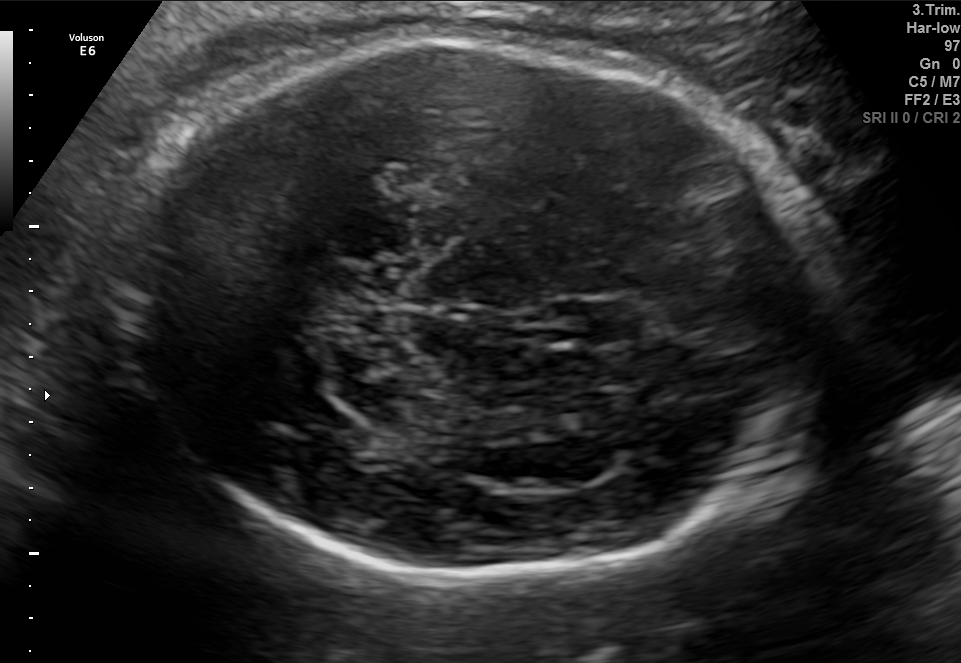
In this fetal brain, trans-thalamic plane, give bounding boxes for the head outline, cavum septum pellucidum (CSP), and lateral ventricle (LV), where visible.

Head: [116,40,845,575]